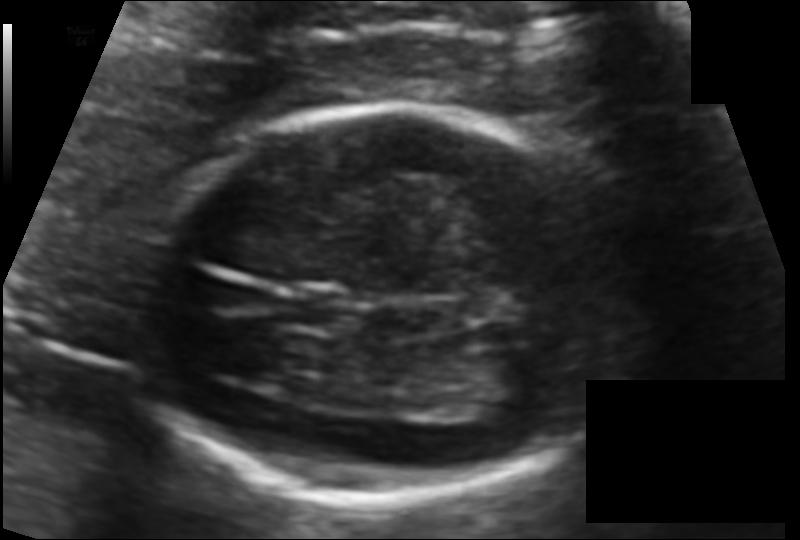
Measure the fetal head circumference shown in this ultrasound image. Image width: 80.0 mm.

Head circumference: 145.2 mm.